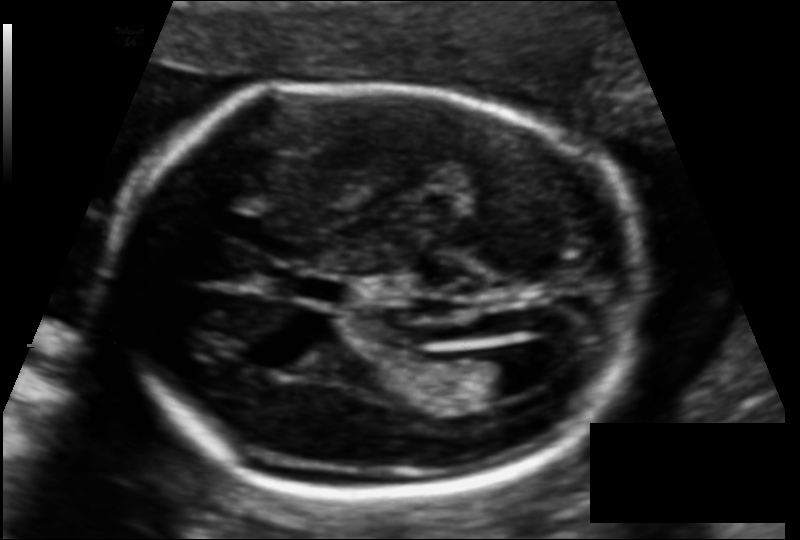
Measure the fetal head circumference shown in this ultrasound image. Image width: 92.4 mm.

Head circumference: 177.0 mm.